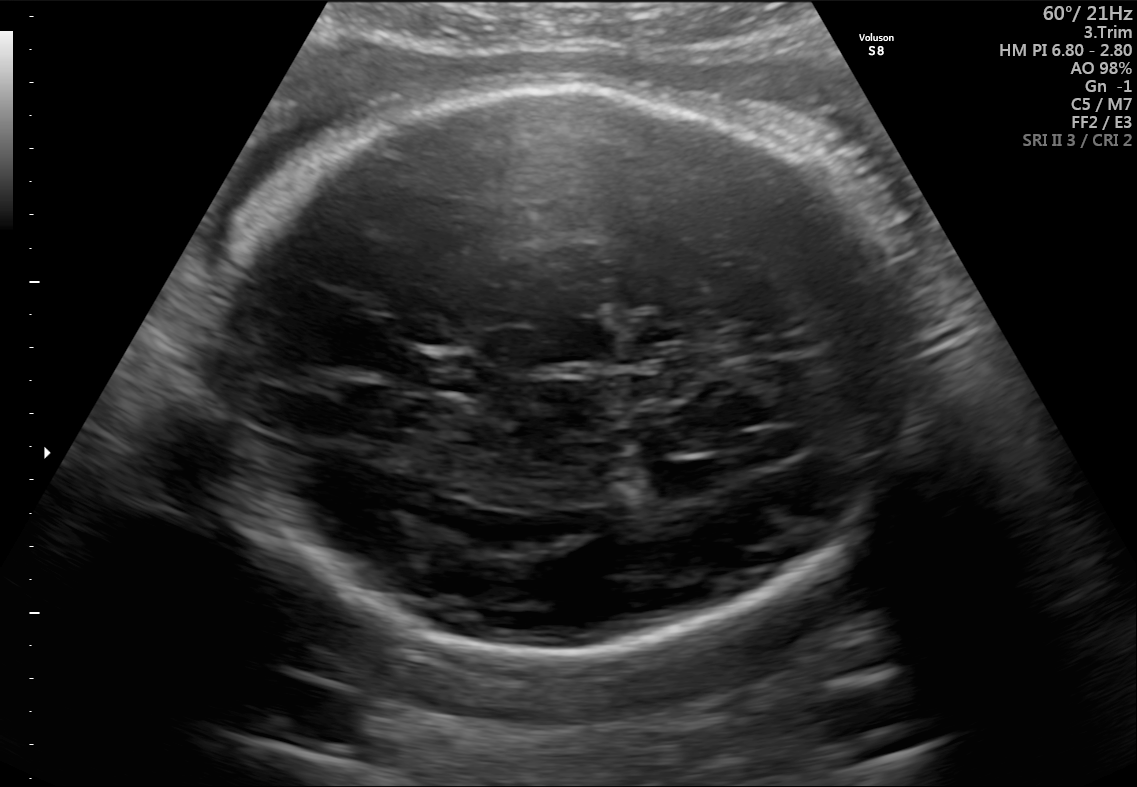
In this fetal brain, trans-thalamic plane, give the bounding box of the lateral ventricle.

[644,458,720,502]